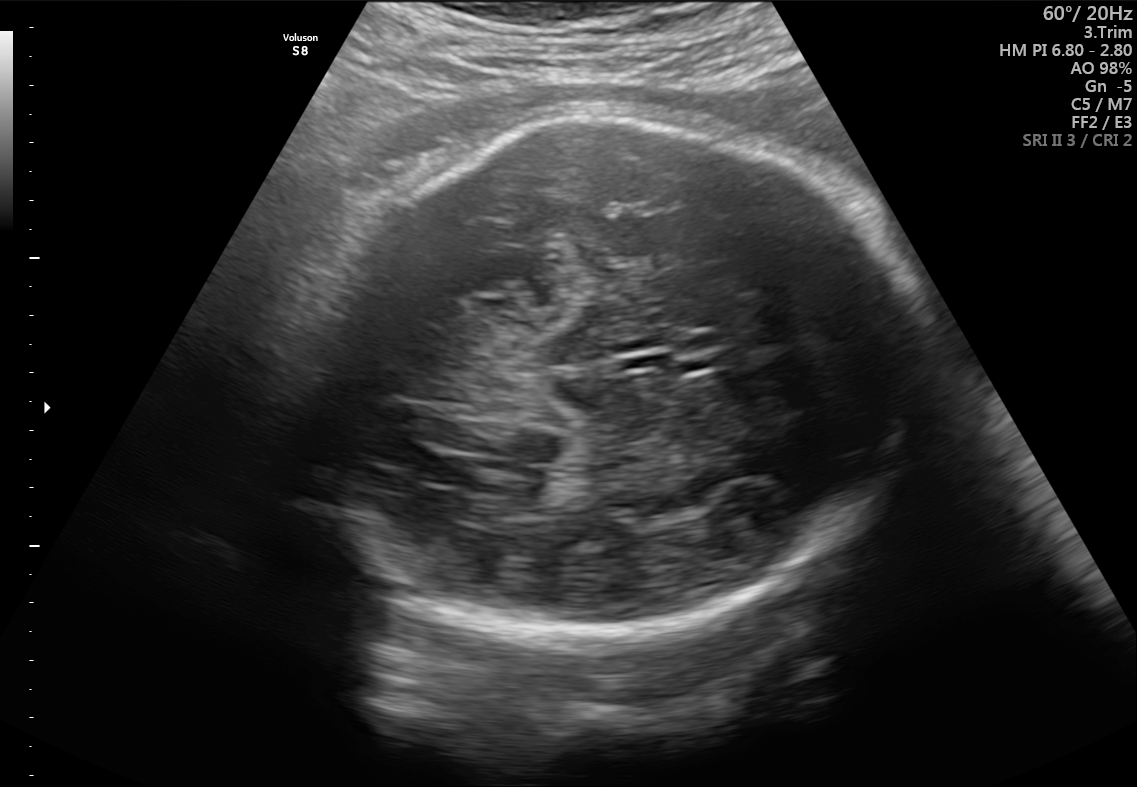
Fetal brain, trans-thalamic plane. Locate the fetal head and, if visible, the cavum septum pellucidum (CSP) and lateral ventricle (LV). Give bounding boxes as [x1,y1,x2,y2].

Head: [292,110,931,639]